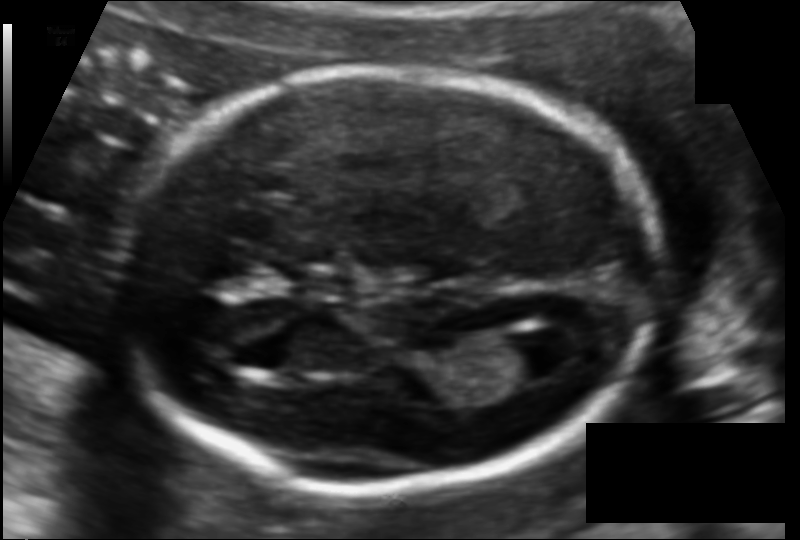
In this fetal head ultrasound, give bounding boxes for the head outline, cavum septum pellucidum (CSP), and lateral ventricle (LV), where visible. Image width: 85.9 mm.

Head: [113,70,660,488]
Lateral ventricle: [485,322,573,392]